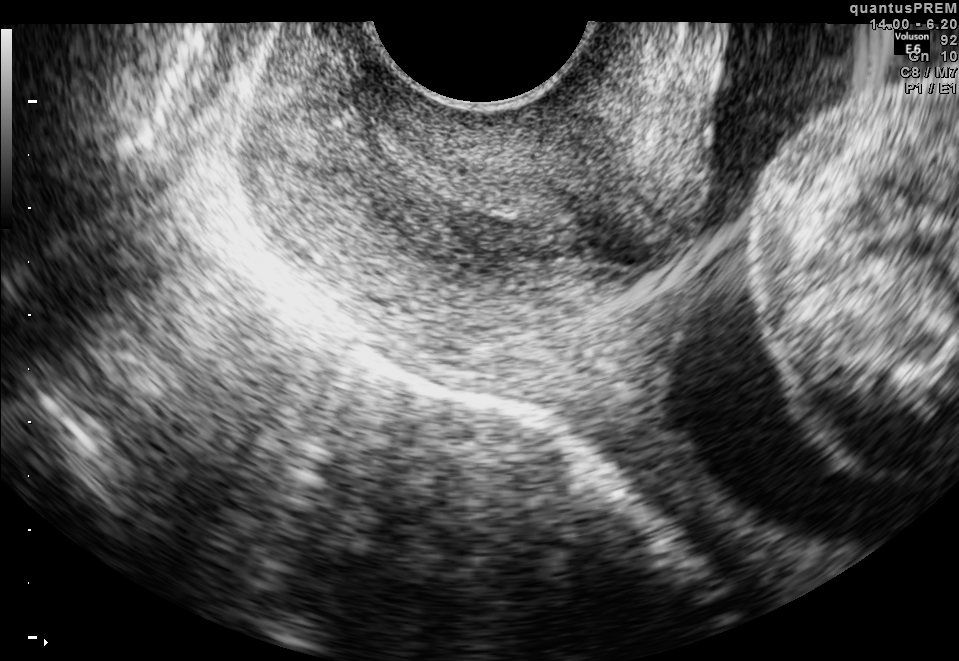
Which standard ultrasound plane is shown: fetal abdomen, fetal brain, fetal femur, fetal thorax, maternal cervix, or other? If it's fetal brain and one of the three standard brain planes (trans-thalamic, trans-cerebellum, trans-ventricular), name which.

Maternal cervix